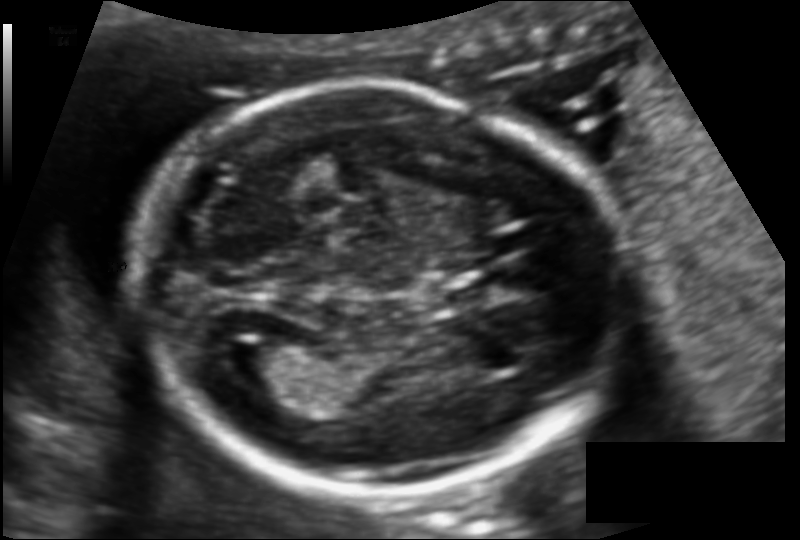
Measure the fetal head circumference shown in this ultrasound image. Image width: 89.5 mm.

Head circumference: 162.3 mm.